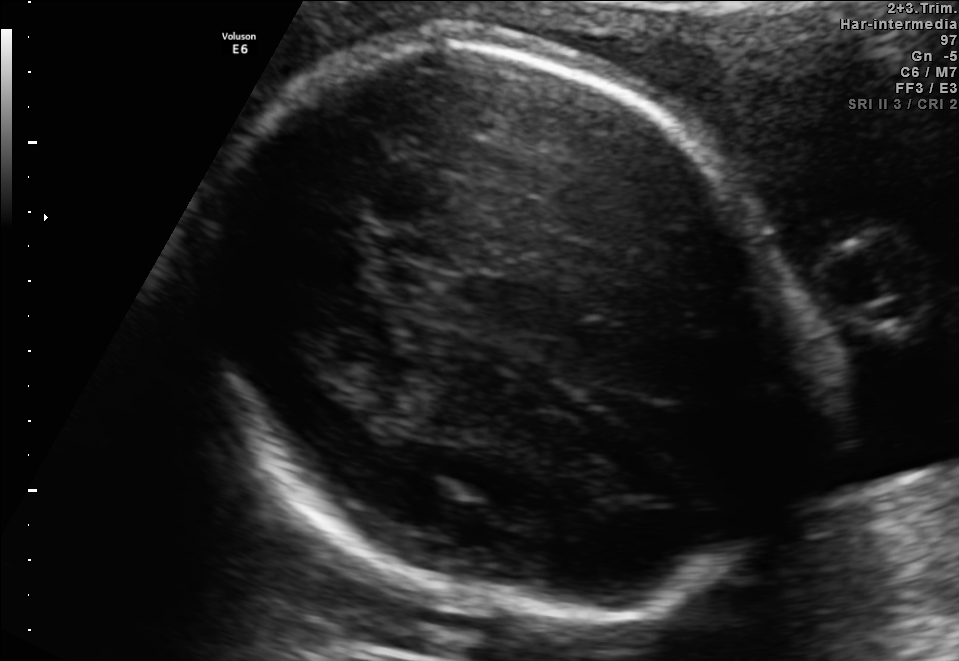
In this fetal brain, trans-thalamic plane, give bounding boxes for the head outline, cavum septum pellucidum (CSP), and lateral ventricle (LV), where visible.

Head: [193,43,816,620]